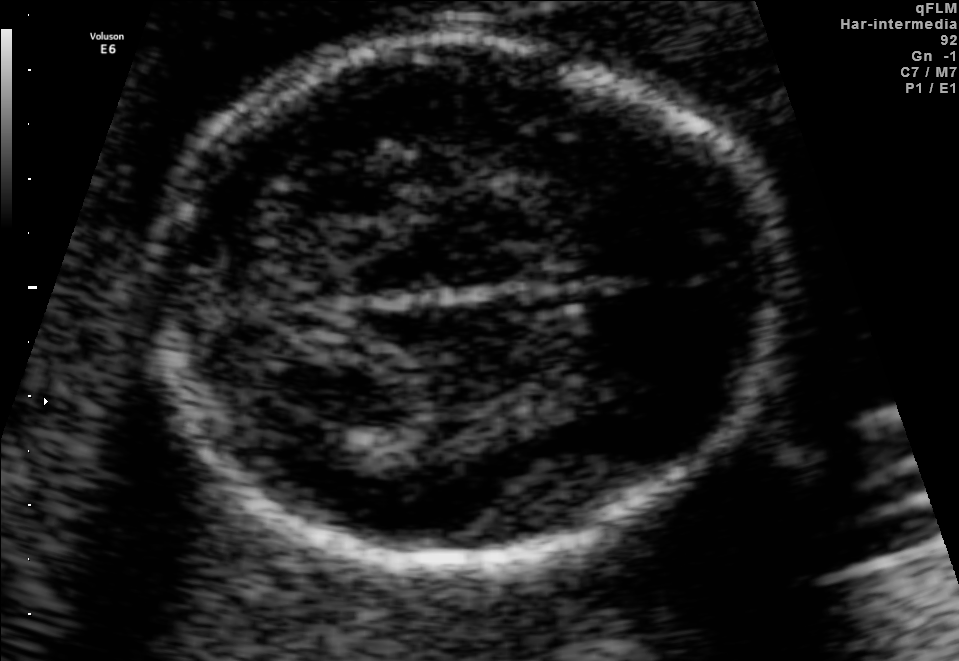
This is a 2D ultrasound frame. Does it show fetal abdomen, fetal brain, fetal femur, fetal thorax, maternal cervix, or other? If it's fetal brain and one of the three standard brain planes (trans-thalamic, trans-cerebellum, trans-ventricular), name which.

Fetal brain (trans-thalamic plane)